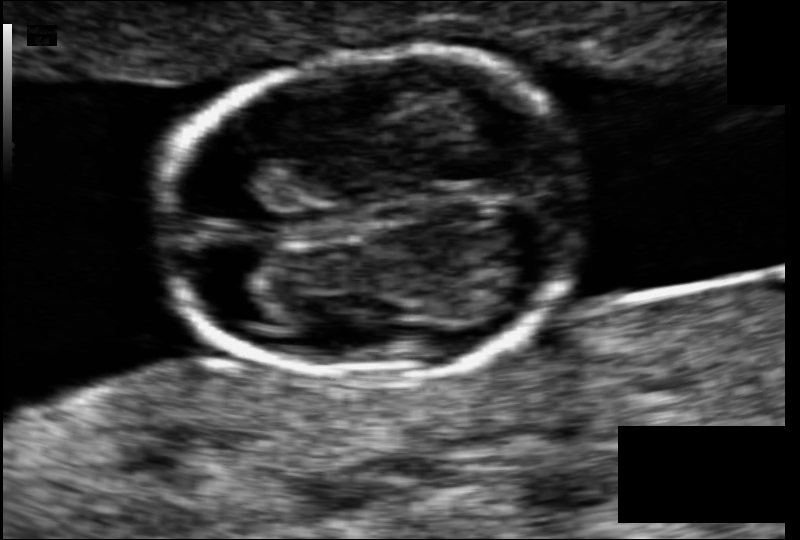
Measure the fetal head circumference shown in this ultrasound image. Image width: 50.6 mm.

Head circumference: 77.2 mm.